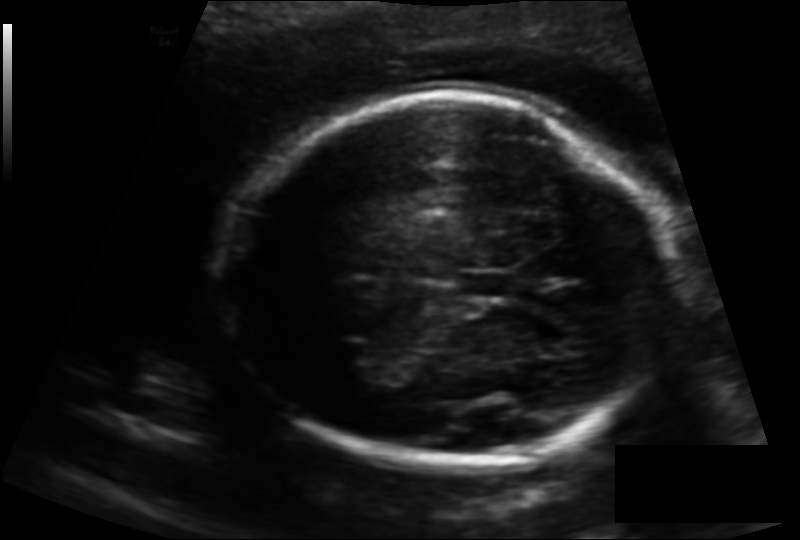
What is the fetal head circumference? Image width is 112.7 mm.

188.8 mm